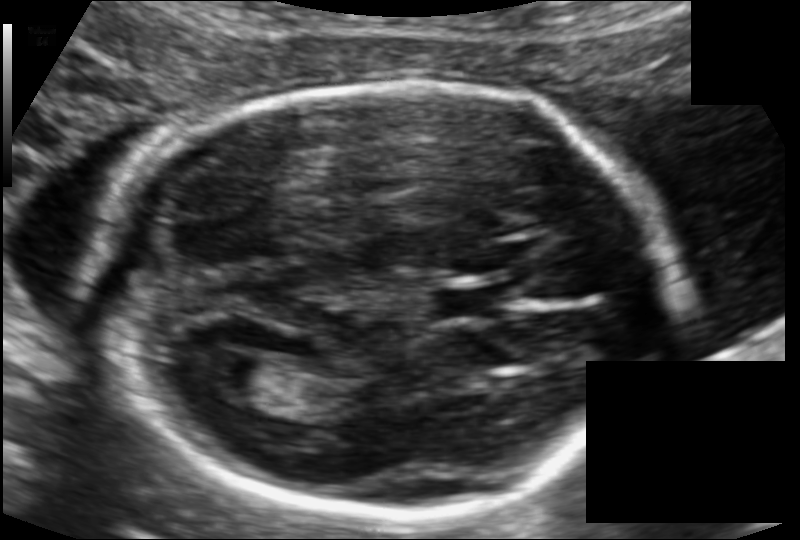
From this fetal ultrasound, estimate the head circumference (image width 87.3 mm).

Head circumference: 180.7 mm.